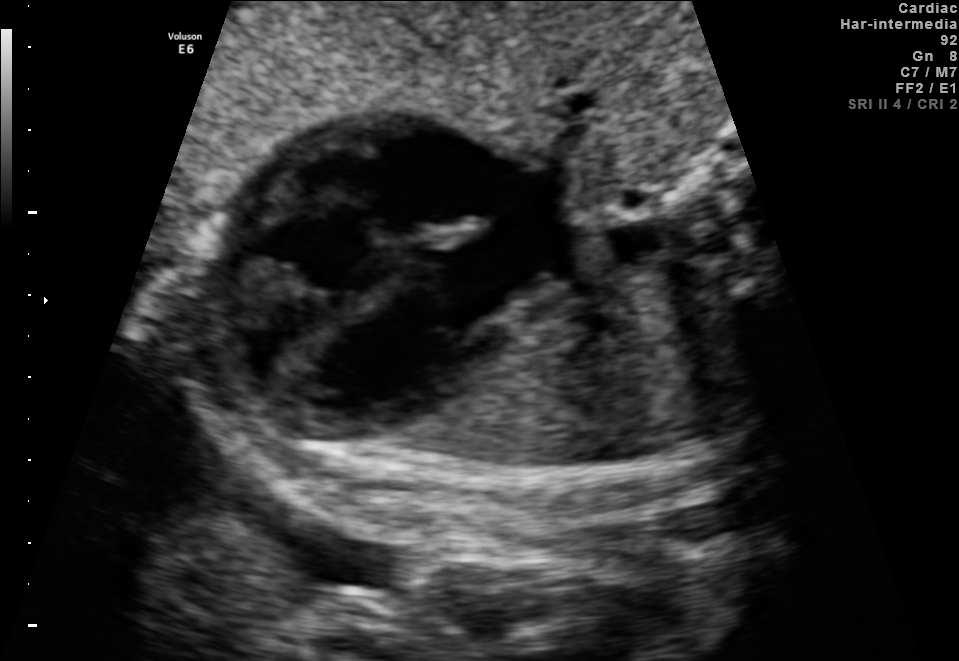
Which standard ultrasound plane is shown: fetal abdomen, fetal brain, fetal femur, fetal thorax, maternal cervix, or other? If it's fetal brain and one of the three standard brain planes (trans-thalamic, trans-cerebellum, trans-ventricular), name which.

Fetal thorax